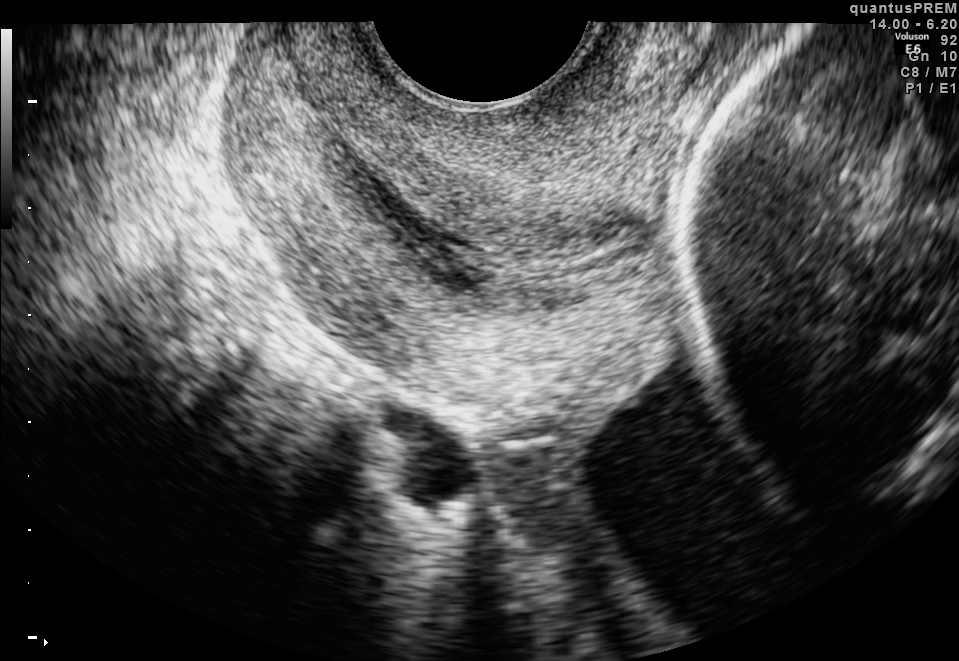
This is a 2D ultrasound frame. Does it show fetal abdomen, fetal brain, fetal femur, fetal thorax, maternal cervix, or other? If it's fetal brain and one of the three standard brain planes (trans-thalamic, trans-cerebellum, trans-ventricular), name which.

Maternal cervix